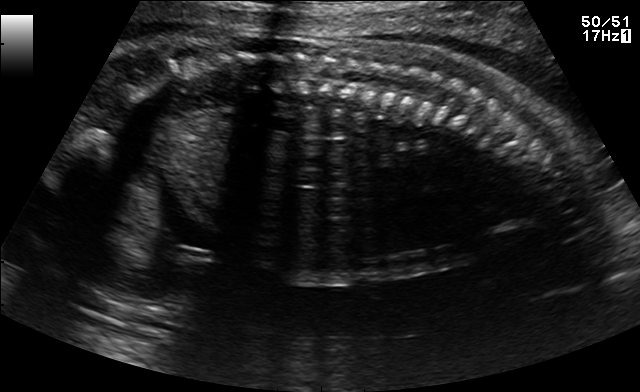
This is a 2D ultrasound frame. Does it show fetal abdomen, fetal brain, fetal femur, fetal thorax, maternal cervix, or other? If it's fetal brain and one of the three standard brain planes (trans-thalamic, trans-cerebellum, trans-ventricular), name which.

Other